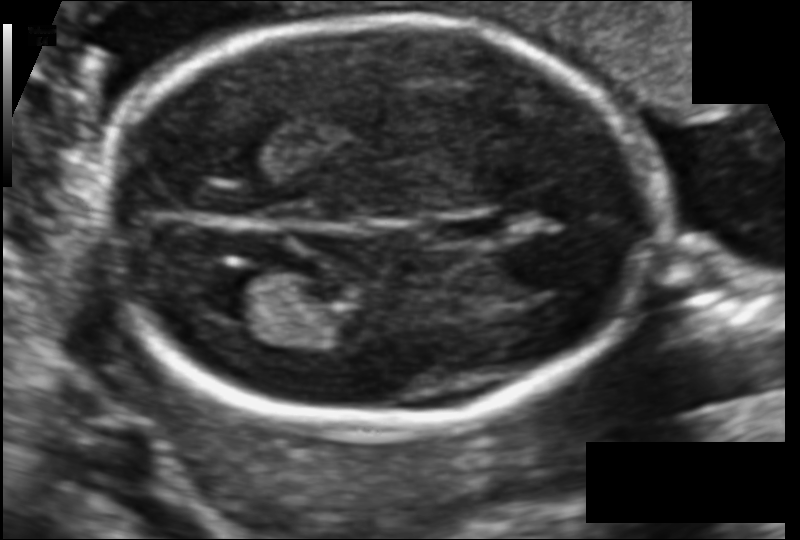
Estimate the fetal head circumference from this 2D ultrasound. Image width: 84.6 mm.

Head circumference: 165.0 mm.